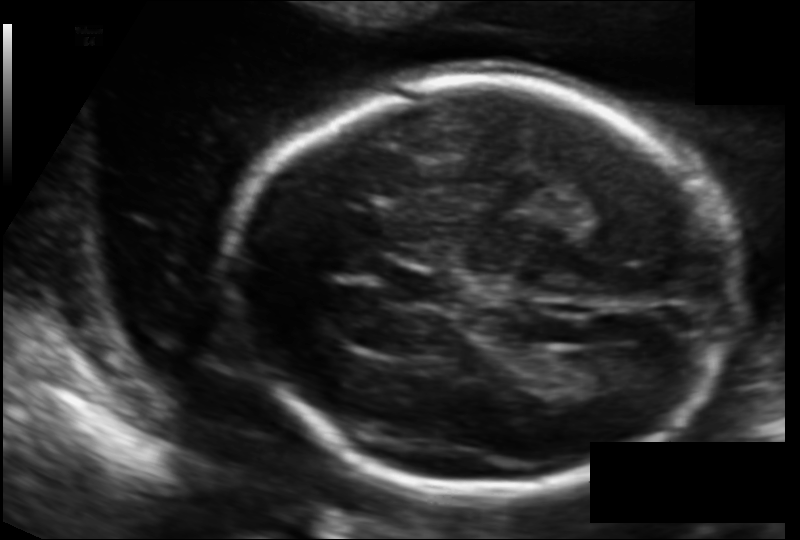
Estimate the fetal head circumference from this 2D ultrasound.

Head circumference: 185.7 mm (image width 100.4 mm).